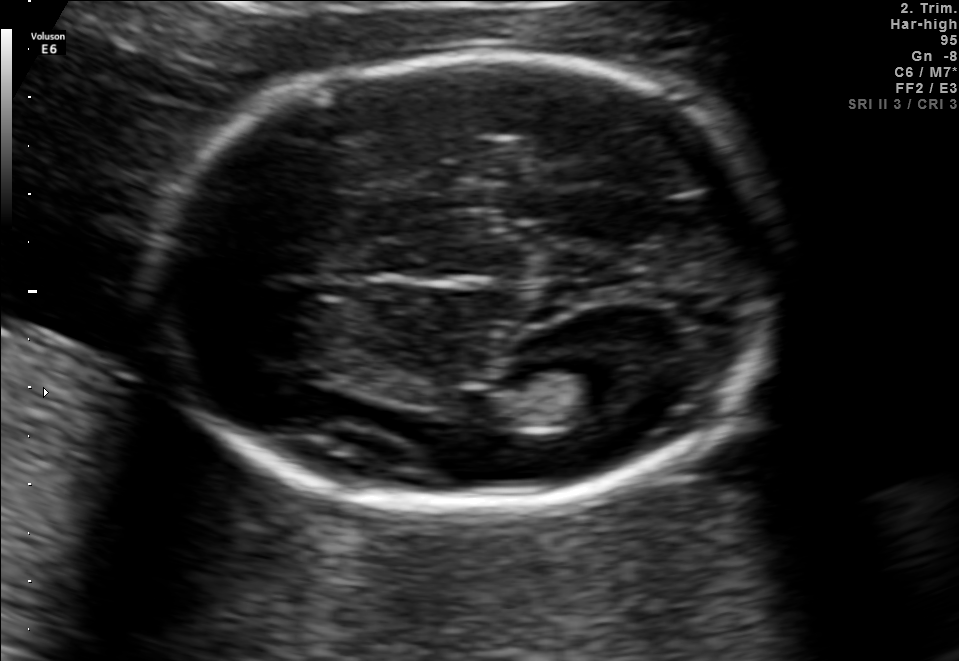
Fetal brain, trans-thalamic plane. Where is the lateral ventricle?

Lateral ventricle bounding box: [526,341,659,431]